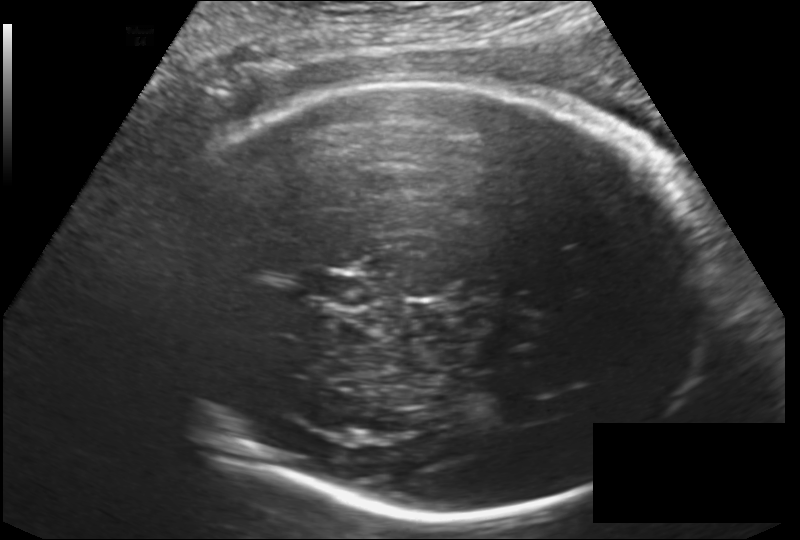
Fetal head ultrasound. Image width: 145.9 mm. Where is the cavum septum pellucidum?

CSP bounding box: [304,265,374,312]